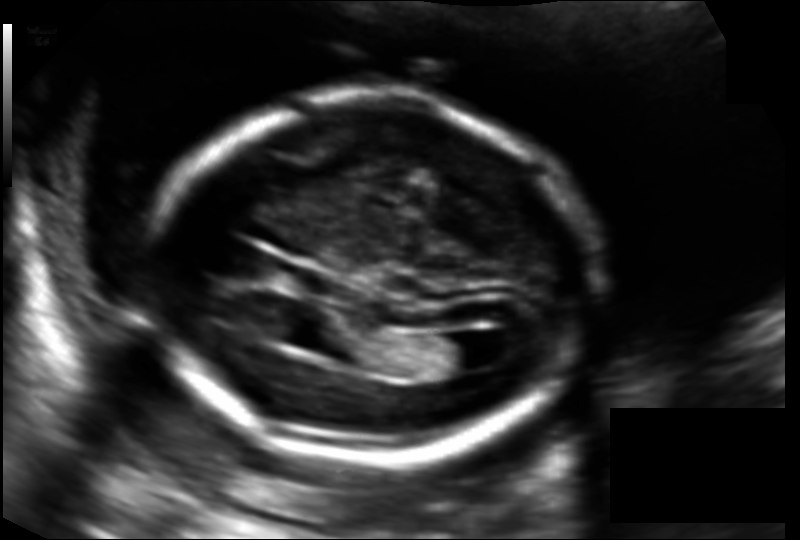
Fetal head ultrasound. Image width: 104.2 mm. Where is the lateral ventricle?

Lateral ventricle bounding box: [435,331,493,374]